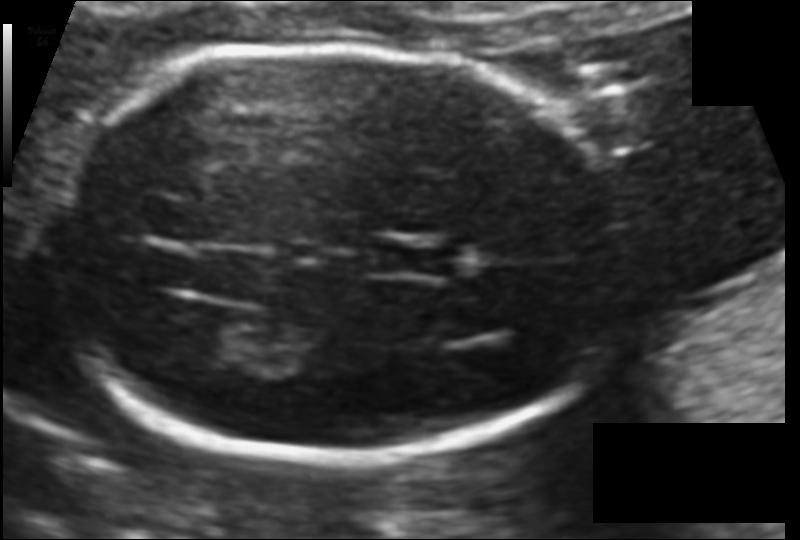
Estimate the fetal head circumference from this 2D ultrasound. Image width: 78.8 mm.

Head circumference: 160.4 mm.